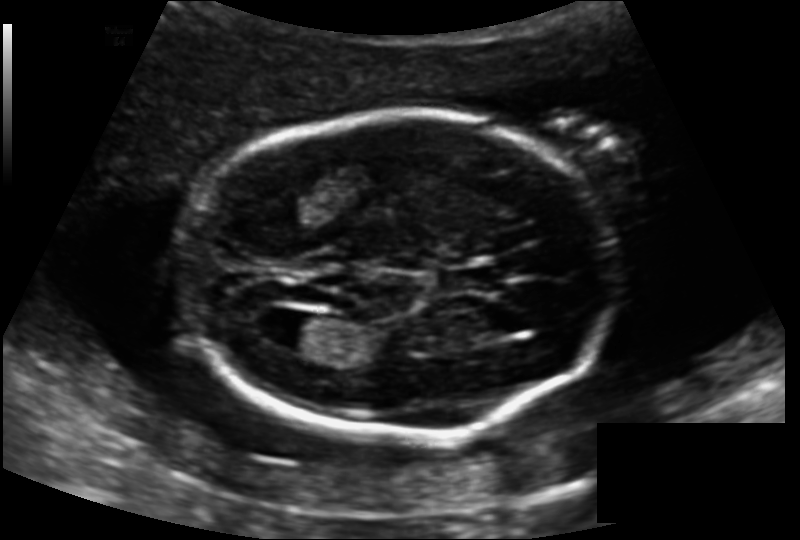
Fetal head ultrasound. Image width: 111.5 mm. Locate the cavum septum pellucidum.

CSP: [441,264,501,296]